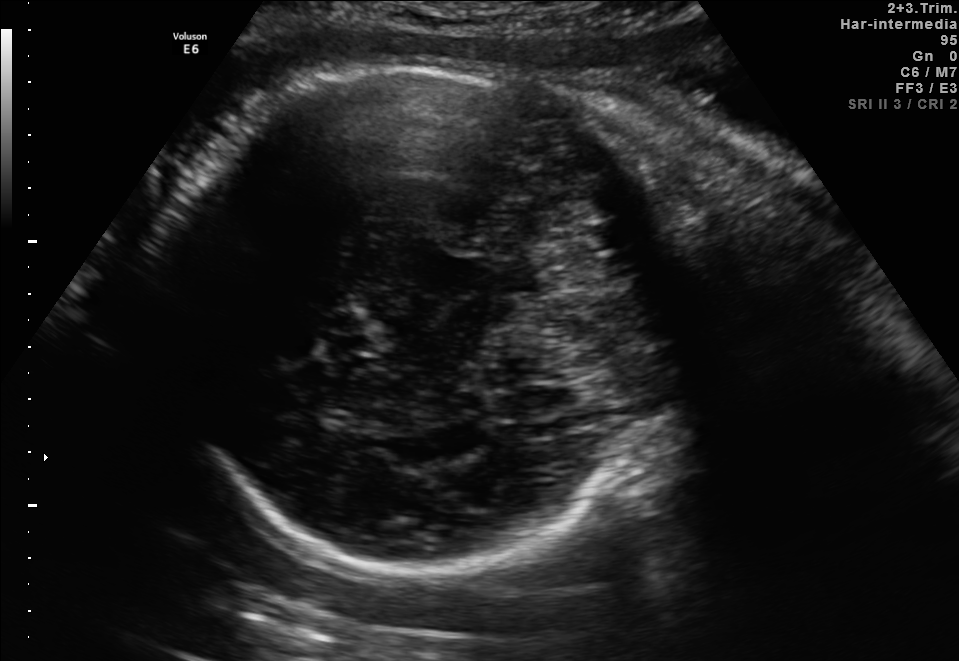
Fetal brain, trans-cerebellum plane. Give [x1,y1,x2,y2] bounding boxes for each visible structure among: fetal head, CSP, LV.

Head: [165,62,672,571]